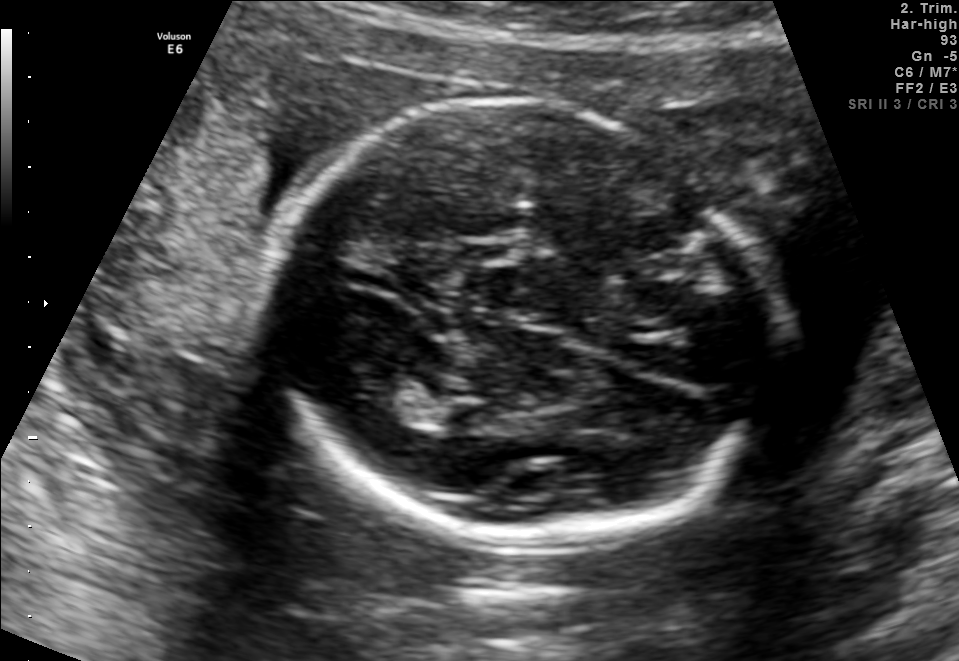
Fetal brain, trans-thalamic plane. Where is the lateral ventricle?

Lateral ventricle bounding box: [364,375,456,432]